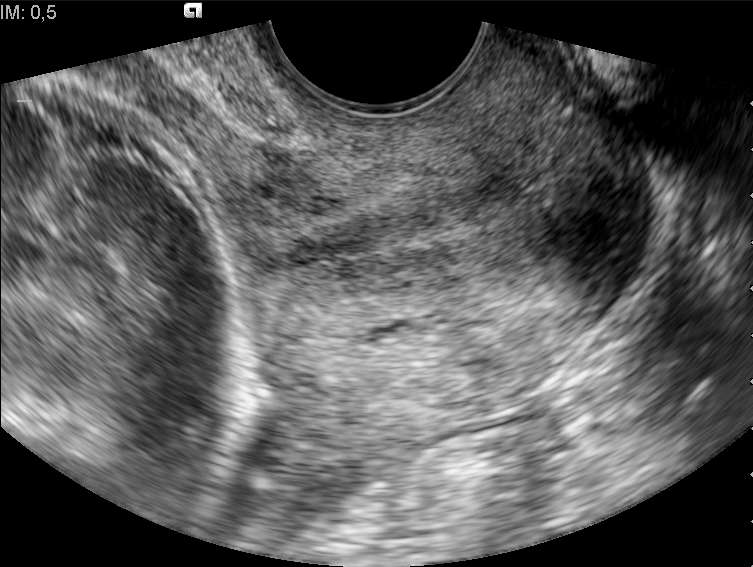
Classify this ultrasound image as one of these — fetal abdomen, fetal brain, fetal femur, fetal thorax, maternal cervix, or other. If it's fetal brain and one of the three standard brain planes (trans-thalamic, trans-cerebellum, trans-ventricular), name which.

Maternal cervix